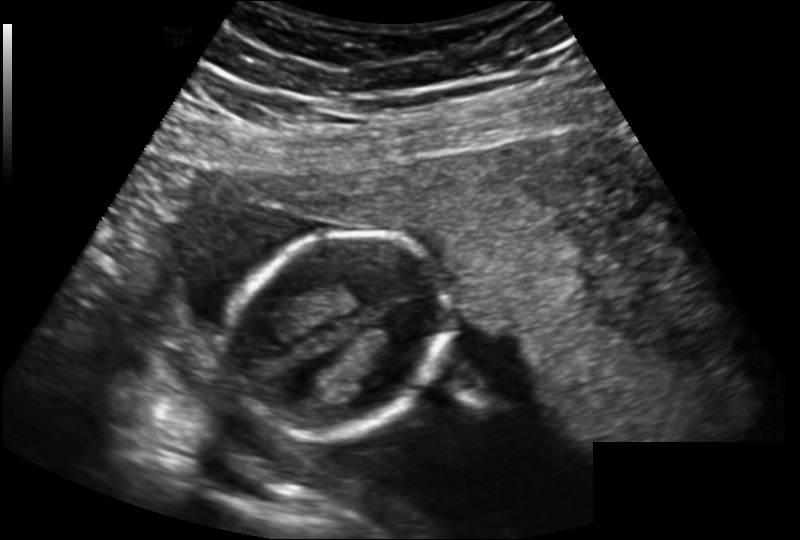
Fetal head ultrasound. Image width: 146.2 mm. Locate the fetal head.

Head: [228,232,450,435]